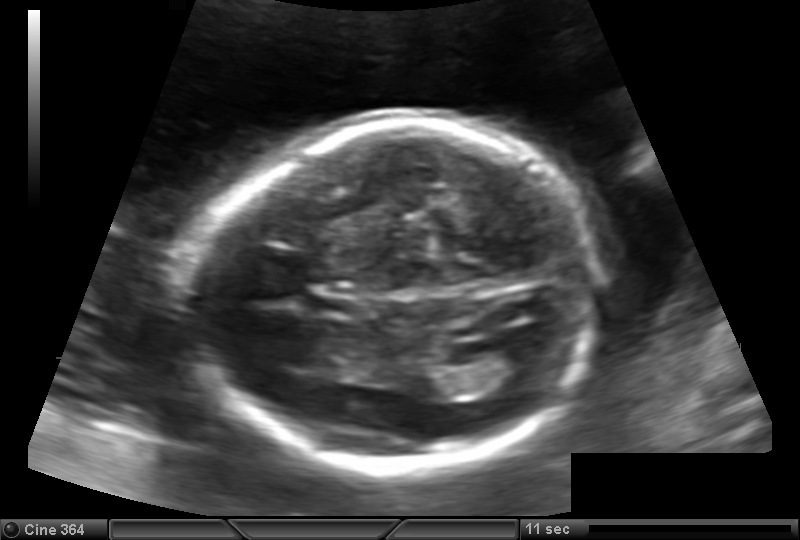
In this fetal head ultrasound, give bounding boxes for the head outline, cavum septum pellucidum (CSP), and lateral ventricle (LV), where visible. Image width: 115.2 mm.

Head: [200,120,595,471]
CSP: [303,288,361,323]
Lateral ventricle: [472,338,544,394]